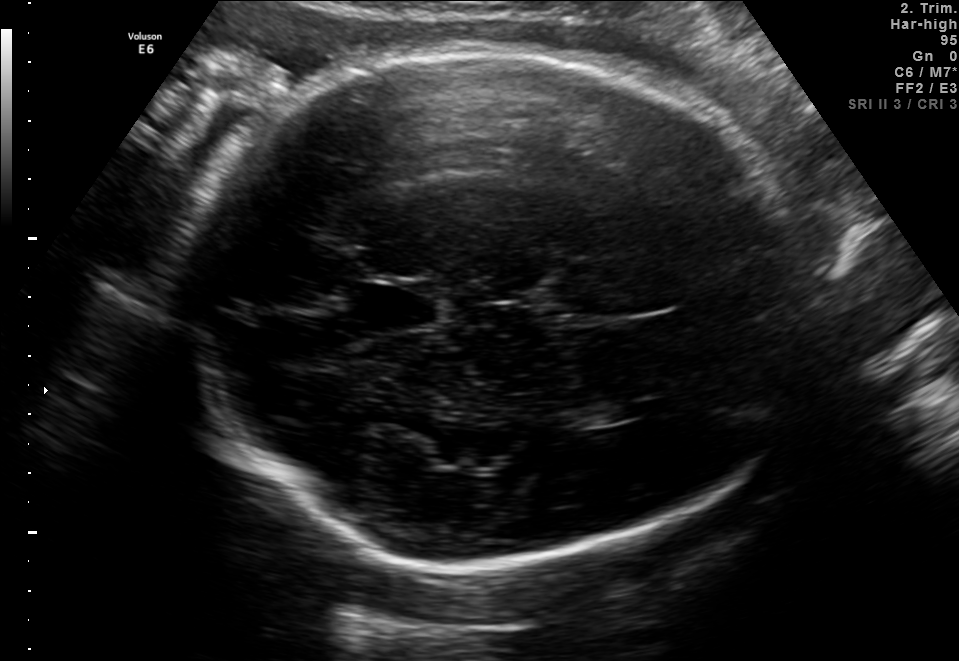
Fetal brain, trans-thalamic plane. Locate the fetal head and, if visible, the cavum septum pellucidum (CSP) and lateral ventricle (LV). Give bounding boxes as [x1,y1,x2,y2].

Head: [176,47,811,562]
CSP: [359,289,437,326]
Lateral ventricle: [576,397,642,430]